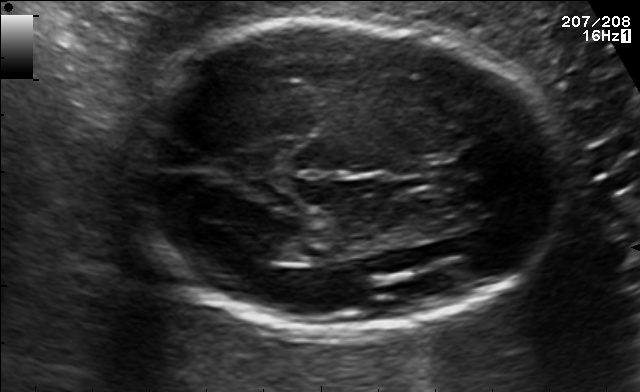
Fetal brain, trans-thalamic plane. Locate the fetal head.

Head: [125,22,566,330]